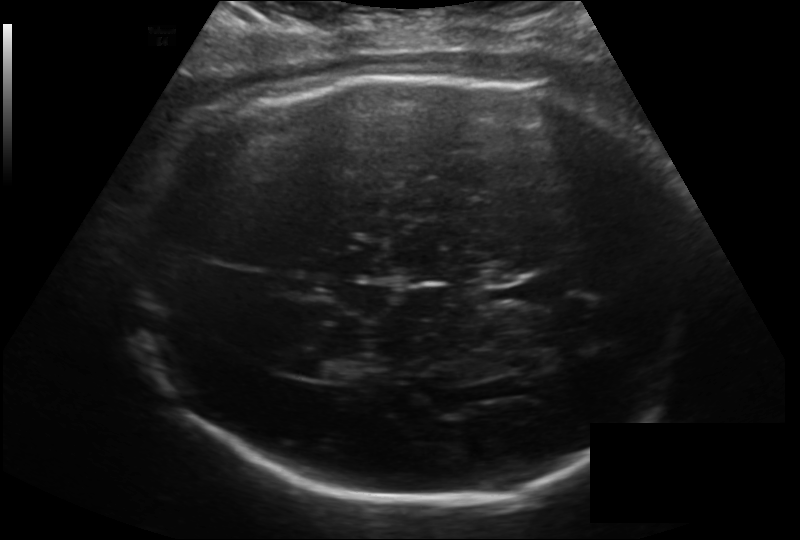
Fetal head ultrasound. Image width: 154.4 mm. Where is the fetal head?

Head bounding box: [126,75,707,502]